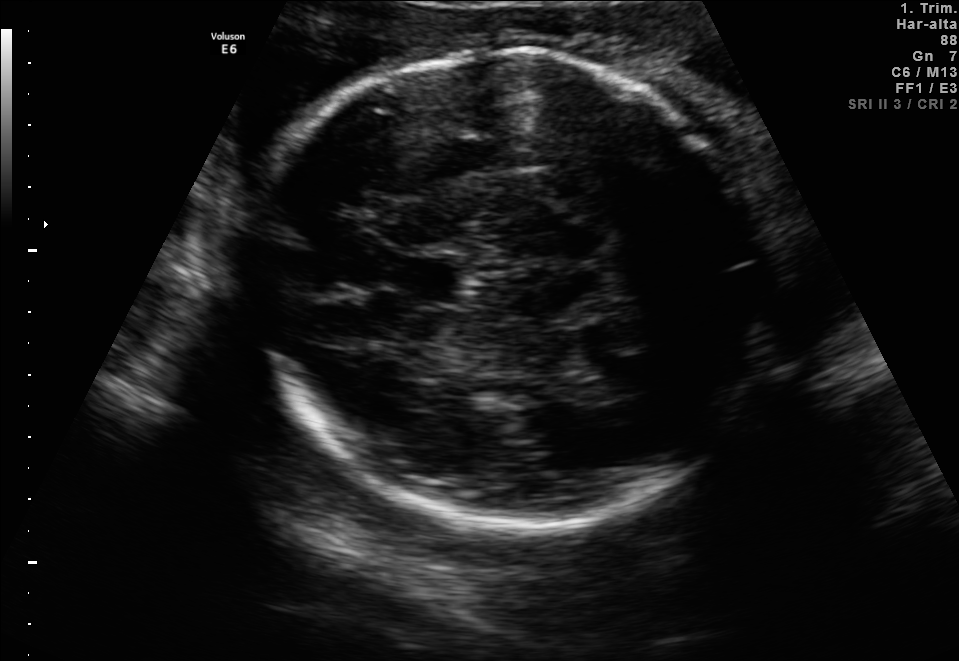
In this fetal brain, trans-thalamic plane, give bounding boxes for the head outline, cavum septum pellucidum (CSP), and lateral ventricle (LV), where visible.

Head: [250,50,765,529]
CSP: [399,256,460,303]